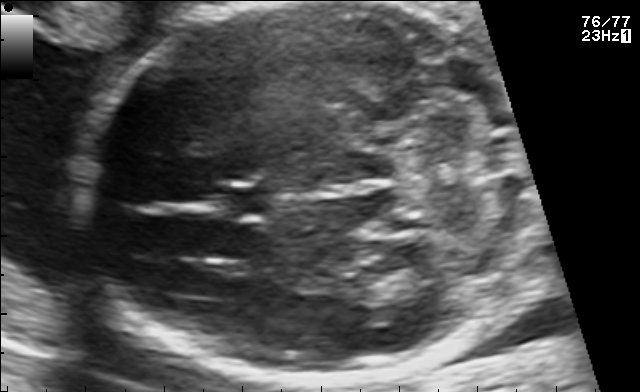
Fetal brain, trans-cerebellum plane. Locate the cavum septum pellucidum.

CSP: [223,182,280,221]